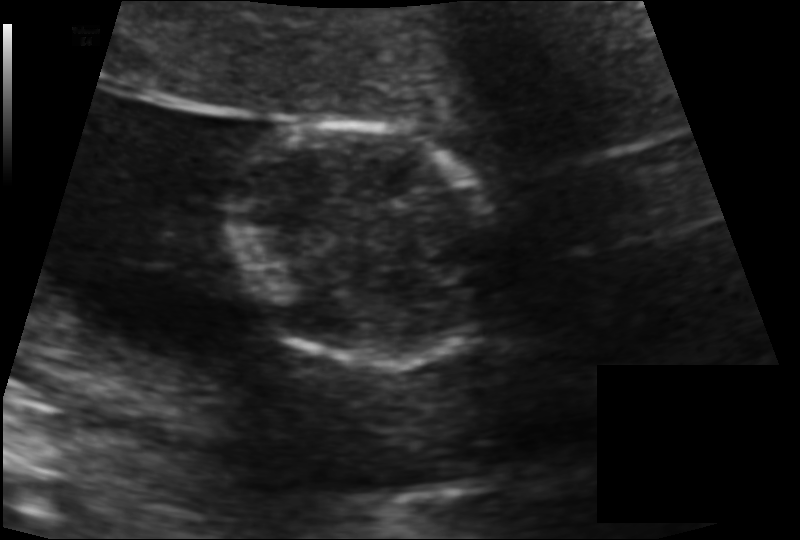
Fetal head ultrasound. Image width: 91.8 mm. Where is the fetal head?

Head bounding box: [223,122,494,368]